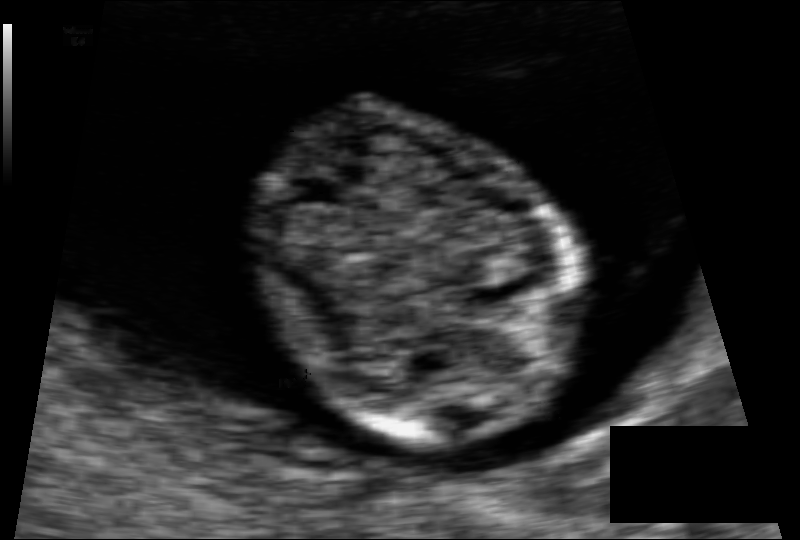
Fetal head ultrasound. Image width: 49.5 mm. Give [x1,y1,x2,y2] bounding boxes for each visible structure among: fetal head, CSP, LV.

Head: [251,99,576,438]